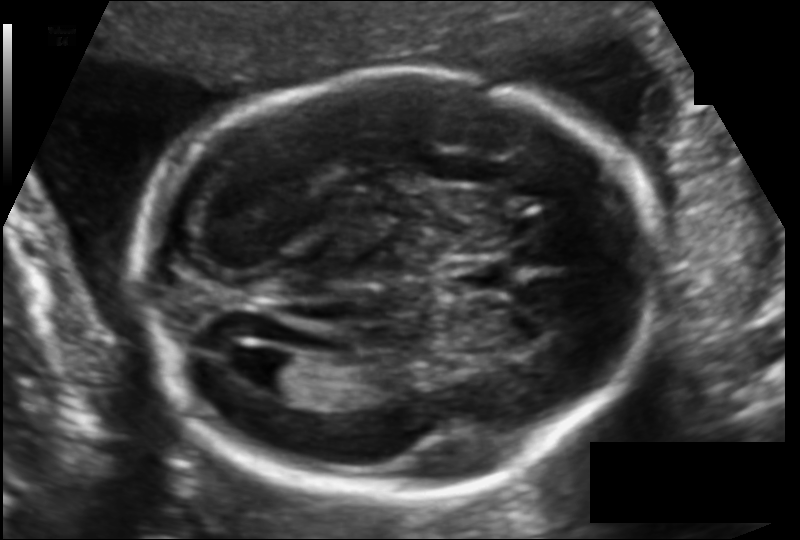
In this fetal head ultrasound, give the bounding box of the cavum septum pellucidum. Image width: 97.1 mm.

[450,258,508,292]